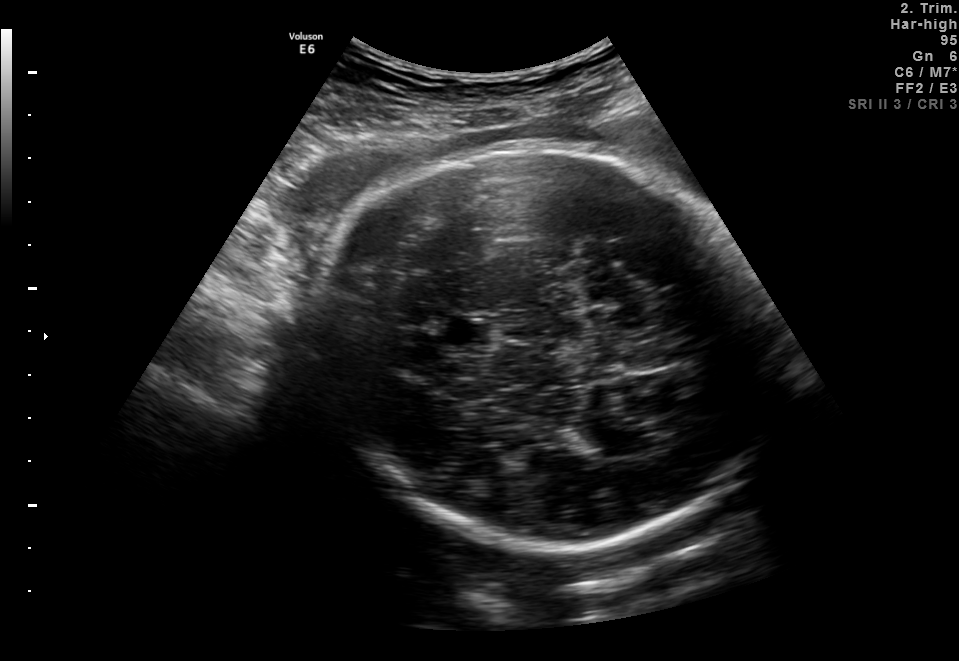
Fetal brain, trans-thalamic plane. Locate the cavum septum pellucidum.

CSP: [444,318,492,347]